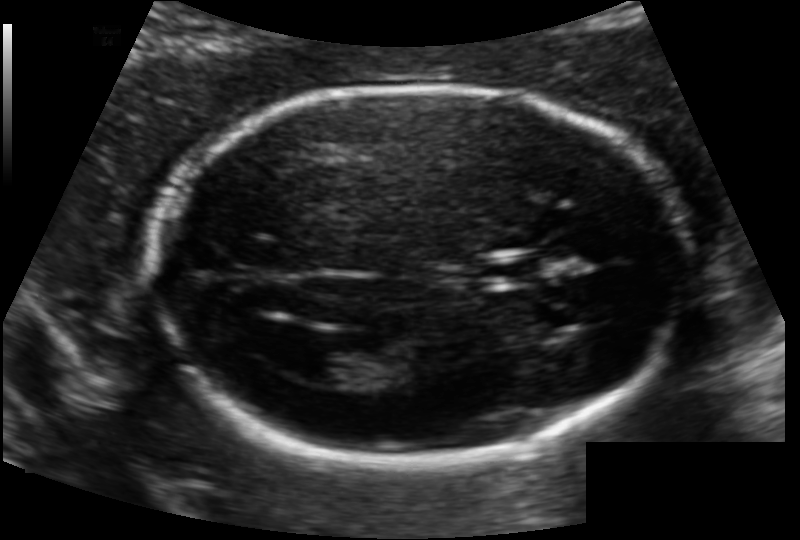
From this fetal ultrasound, estimate the head circumference (image width 94.1 mm).

Head circumference: 173.7 mm.